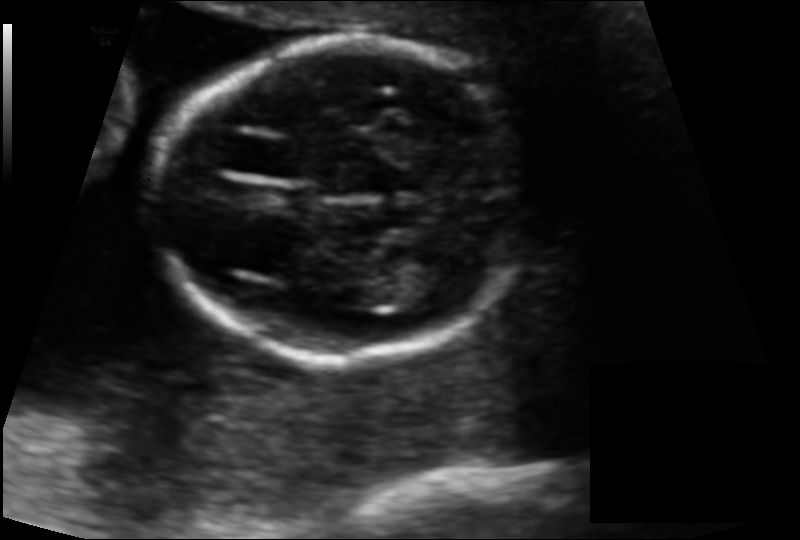
Fetal head ultrasound. Image width: 92.0 mm. Locate the fetal head.

Head: [153,43,525,359]